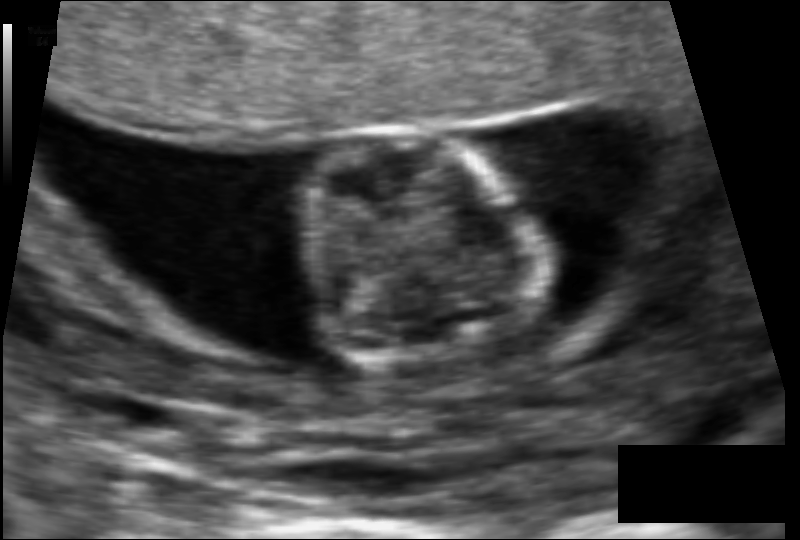
Measure the fetal head circumference shown in this ultrasound image. Image width: 63.1 mm.

Head circumference: 63.3 mm.